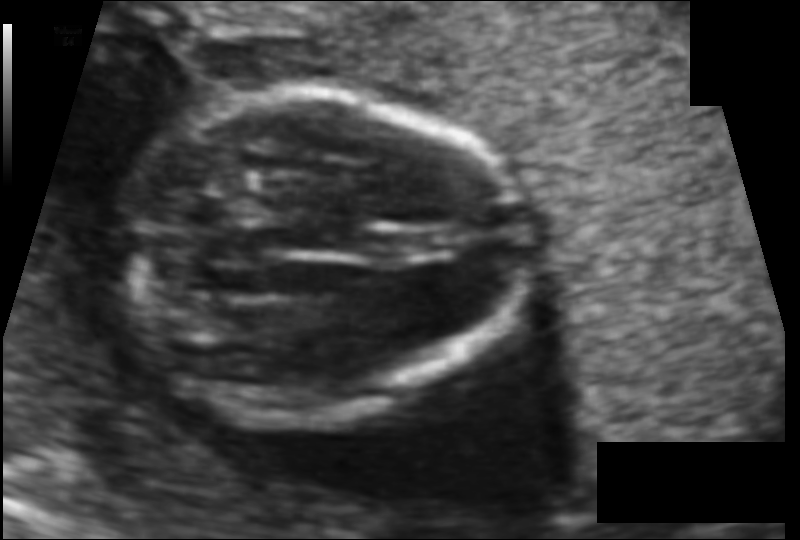
In this fetal head ultrasound, give the bounding box of the cavum septum pellucidum. Image width: 71.6 mm.

[372,230,438,261]